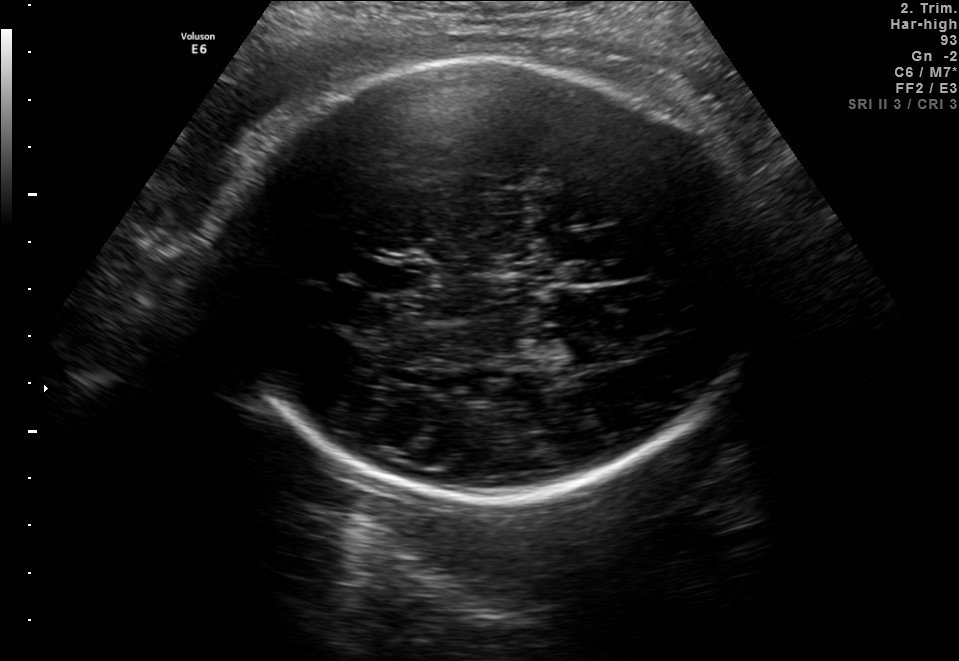
In this fetal brain, trans-thalamic plane, give bounding boxes for the head outline, cavum septum pellucidum (CSP), and lateral ventricle (LV), where visible.

Head: [215,58,758,491]
CSP: [355,259,409,295]